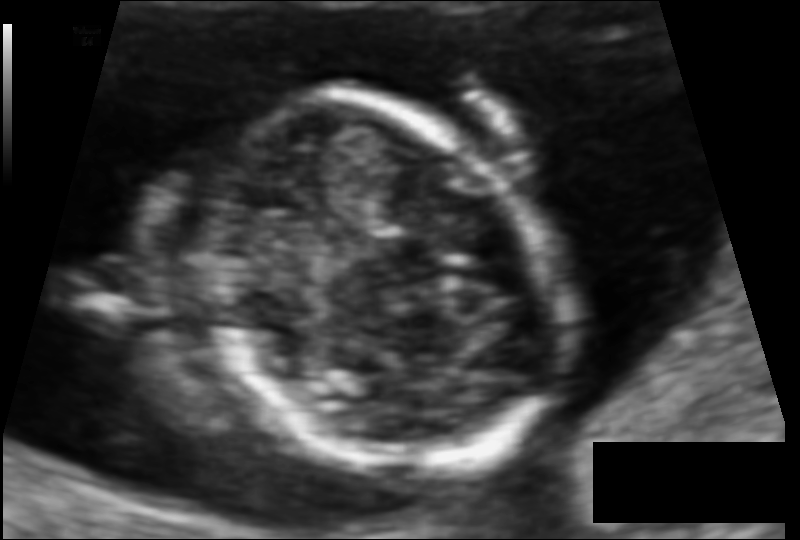
Estimate the fetal head circumference from this 2D ultrasound.

Head circumference: 98.9 mm (image width 68.0 mm).